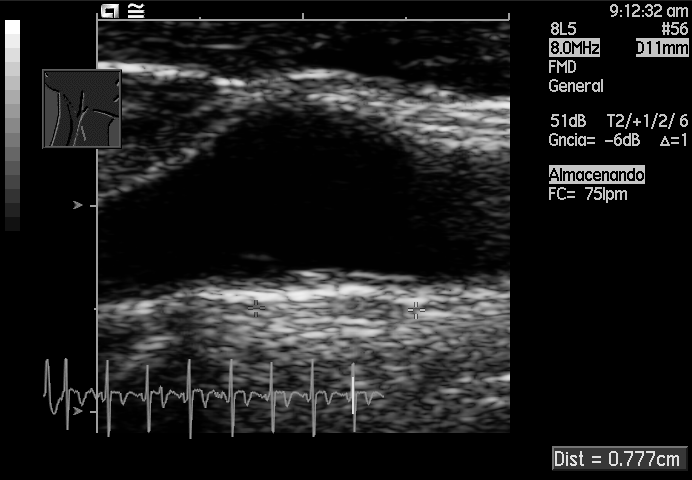
Which standard ultrasound plane is shown: fetal abdomen, fetal brain, fetal femur, fetal thorax, maternal cervix, or other? If it's fetal brain and one of the three standard brain planes (trans-thalamic, trans-cerebellum, trans-ventricular), name which.

Other